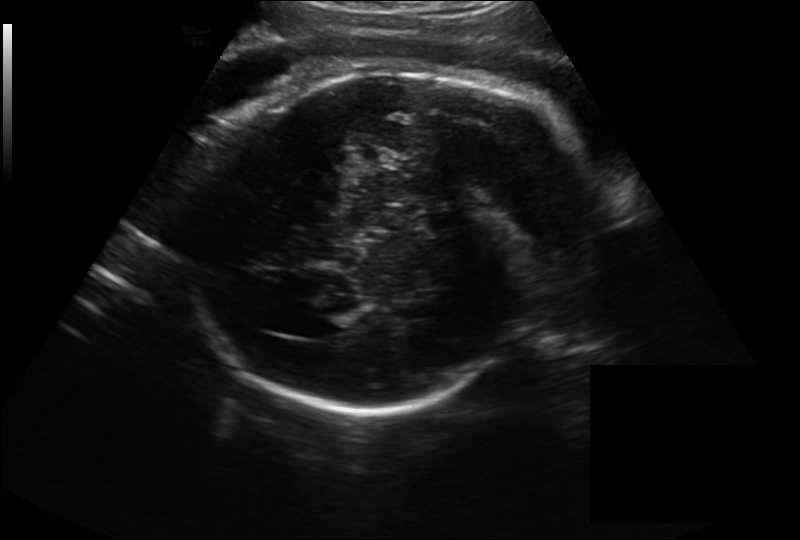
Fetal head ultrasound. Image width: 209.3 mm. Locate the lateral ventricle.

Lateral ventricle: [305,312,353,338]